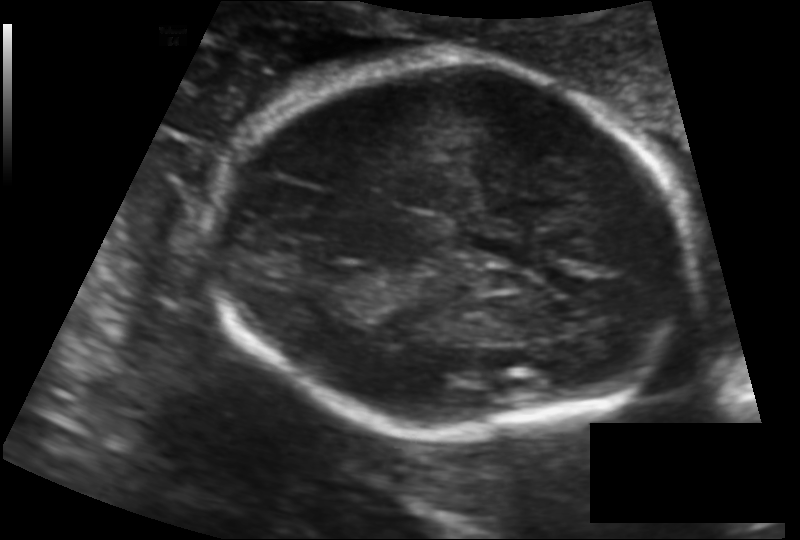
Estimate the fetal head circumference from this 2D ultrasound. Image width: 102.5 mm.

Head circumference: 179.8 mm.